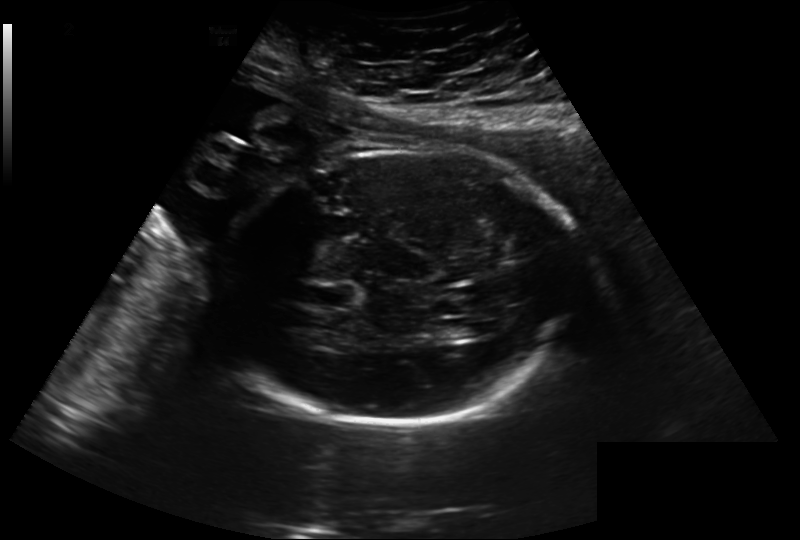
Estimate the fetal head circumference from this 2D ultrasound.

Head circumference: 269.0 mm (image width 208.3 mm).